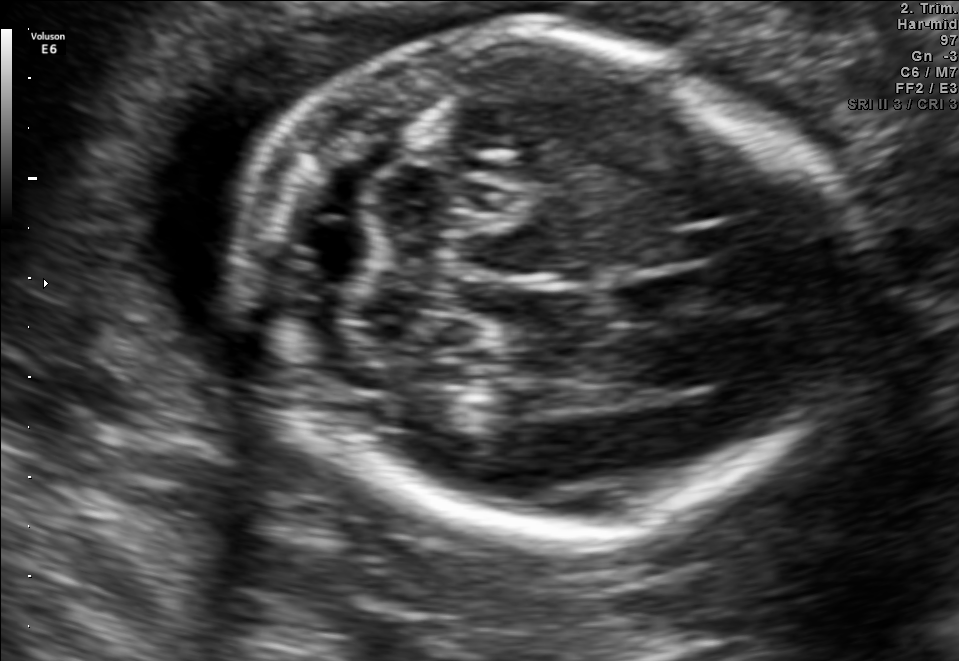
Fetal brain, trans-cerebellum plane. Locate the fetal head and, if visible, the cavum septum pellucidum (CSP) and lateral ventricle (LV). Give bounding boxes as [x1,y1,x2,y2].

Head: [241,31,834,536]
CSP: [614,263,718,329]